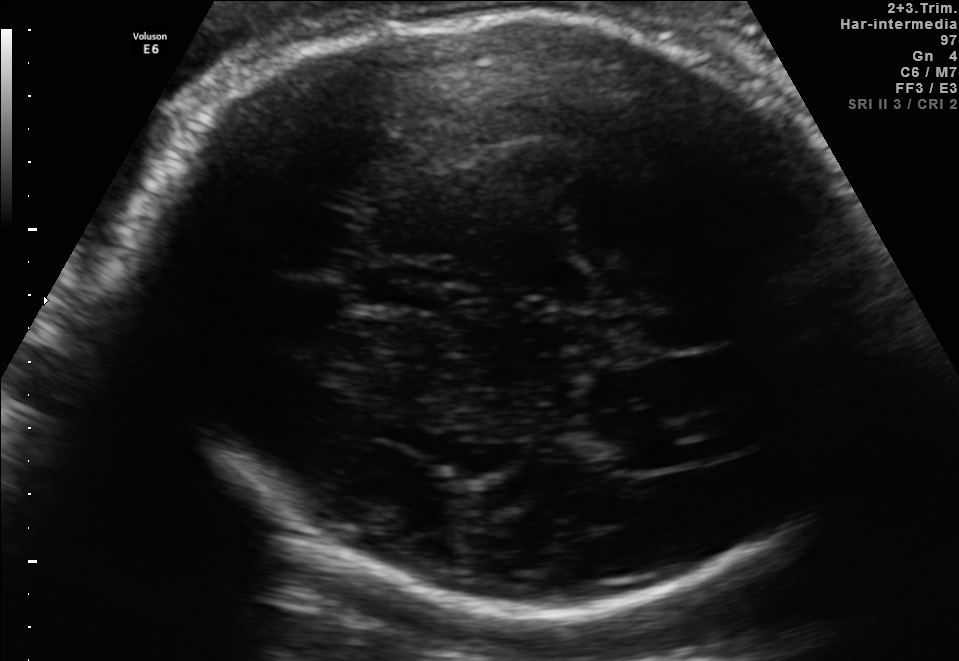
Which standard ultrasound plane is shown: fetal abdomen, fetal brain, fetal femur, fetal thorax, maternal cervix, or other? If it's fetal brain and one of the three standard brain planes (trans-thalamic, trans-cerebellum, trans-ventricular), name which.

Fetal brain (trans-thalamic plane)